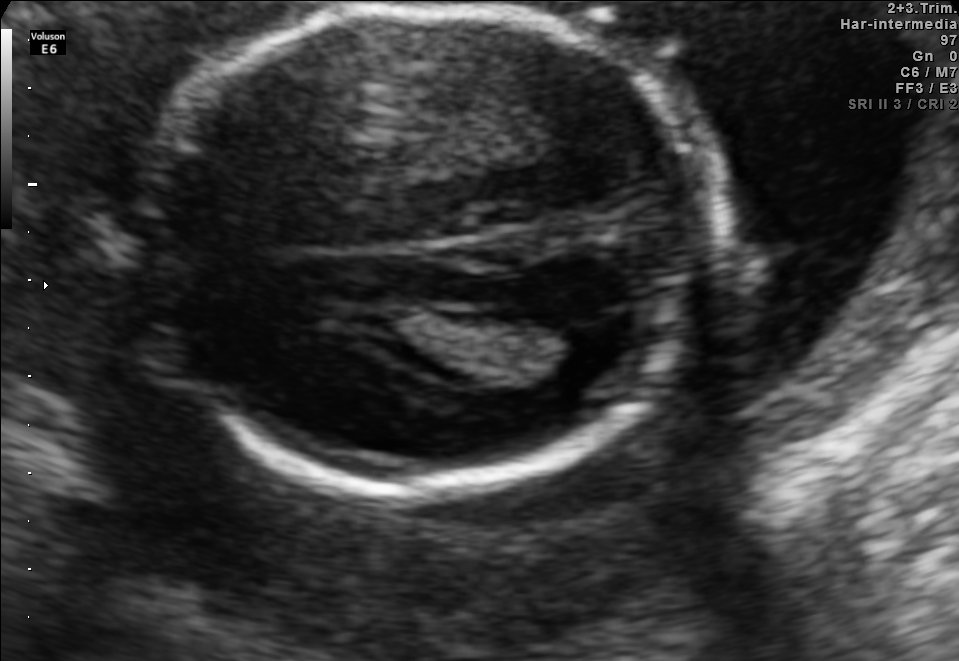
Fetal brain, trans-thalamic plane. Locate the fetal head.

Head: [147,7,708,492]